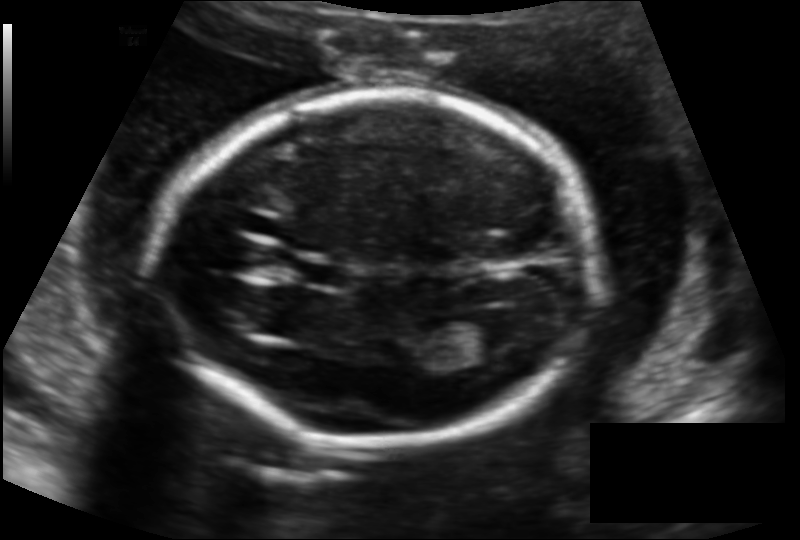
Fetal head ultrasound. Image width: 108.6 mm. Where is the fetal head?

Head bounding box: [160,91,595,444]